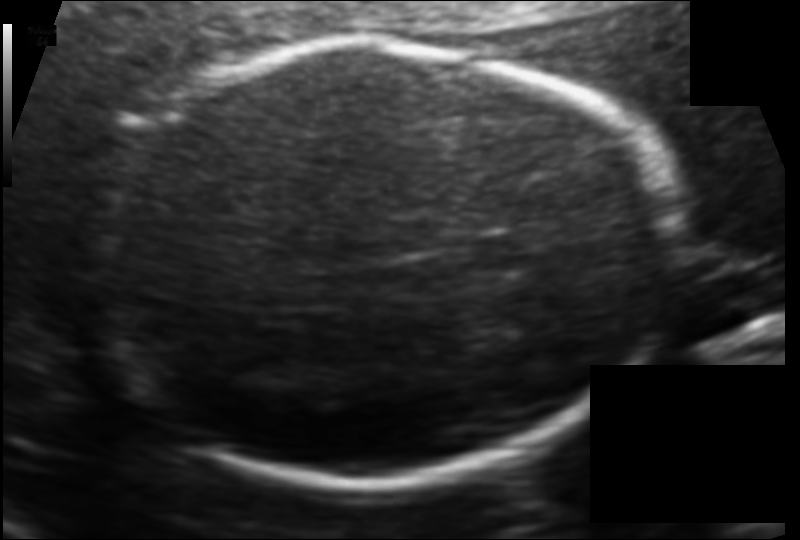
Fetal head ultrasound. Image width: 91.1 mm. Locate the fetal head.

Head: [86,42,677,480]